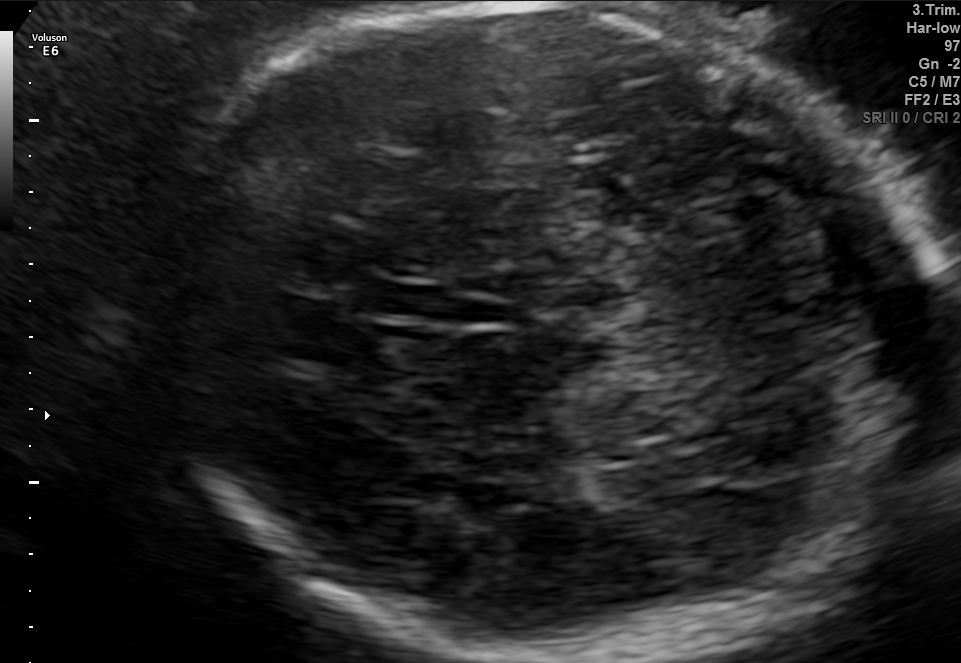
Fetal brain, trans-thalamic plane. Where is the cavum septum pellucidum?

CSP bounding box: [357,279,450,320]